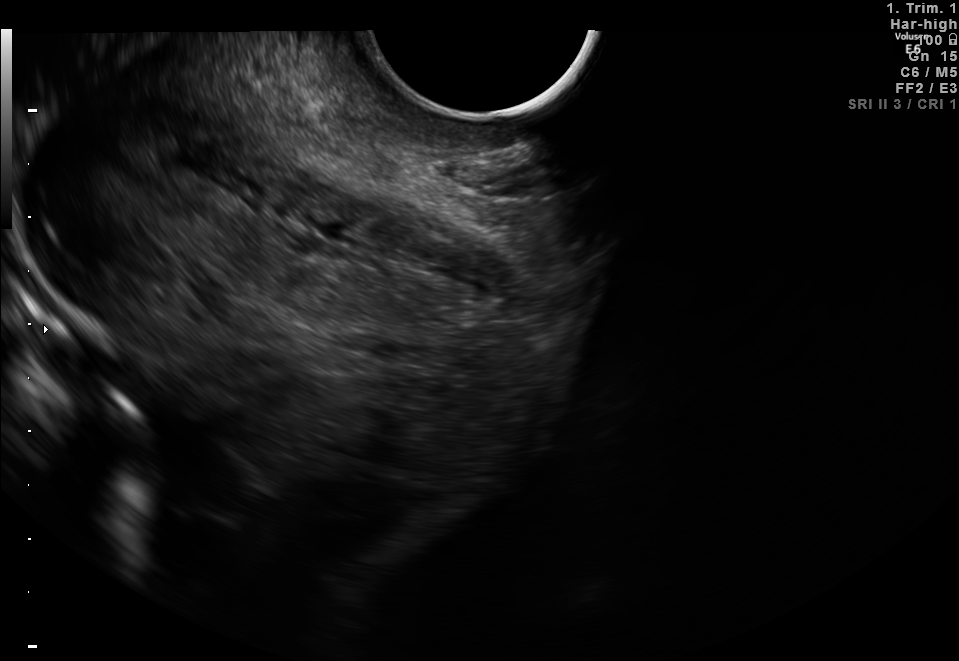
This is a 2D ultrasound frame. Does it show fetal abdomen, fetal brain, fetal femur, fetal thorax, maternal cervix, or other? If it's fetal brain and one of the three standard brain planes (trans-thalamic, trans-cerebellum, trans-ventricular), name which.

Maternal cervix